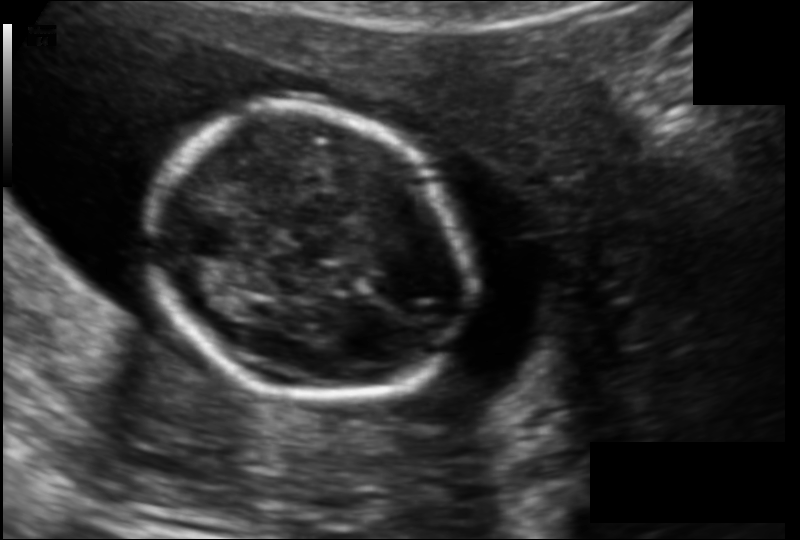
Fetal head ultrasound. Image width: 98.4 mm. Give [x1,y1,x2,y2] bounding boxes for each visible structure among: fetal head, CSP, LV.

Head: [153,112,473,402]